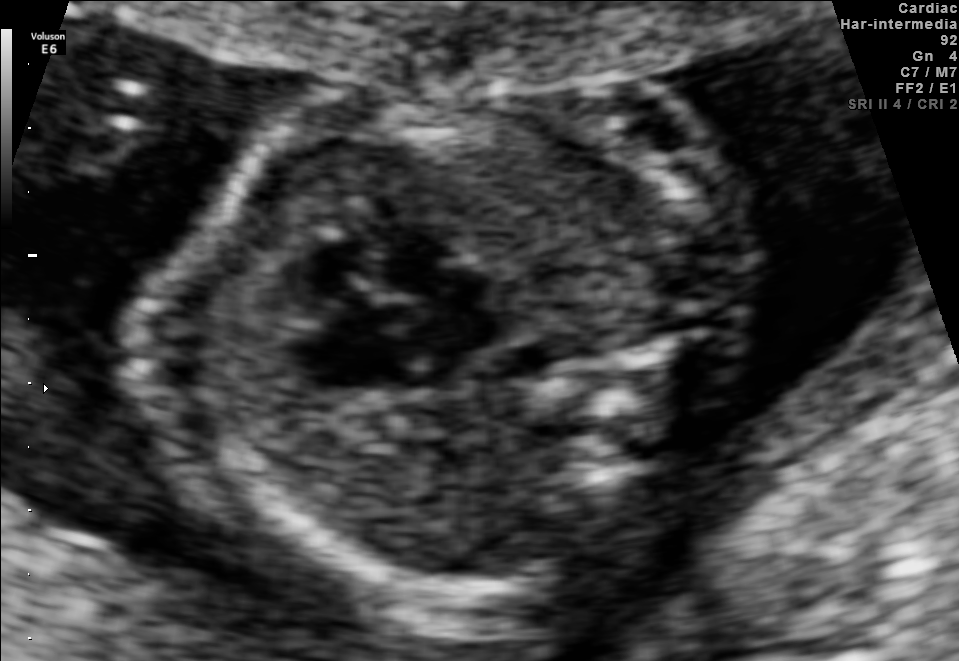
Which standard ultrasound plane is shown: fetal abdomen, fetal brain, fetal femur, fetal thorax, maternal cervix, or other? If it's fetal brain and one of the three standard brain planes (trans-thalamic, trans-cerebellum, trans-ventricular), name which.

Fetal thorax